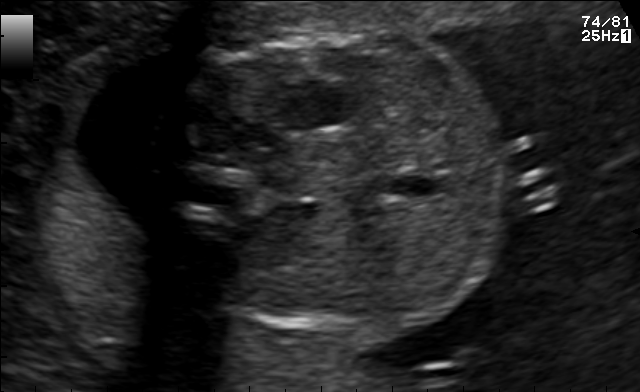
Which standard ultrasound plane is shown: fetal abdomen, fetal brain, fetal femur, fetal thorax, maternal cervix, or other? If it's fetal brain and one of the three standard brain planes (trans-thalamic, trans-cerebellum, trans-ventricular), name which.

Fetal abdomen